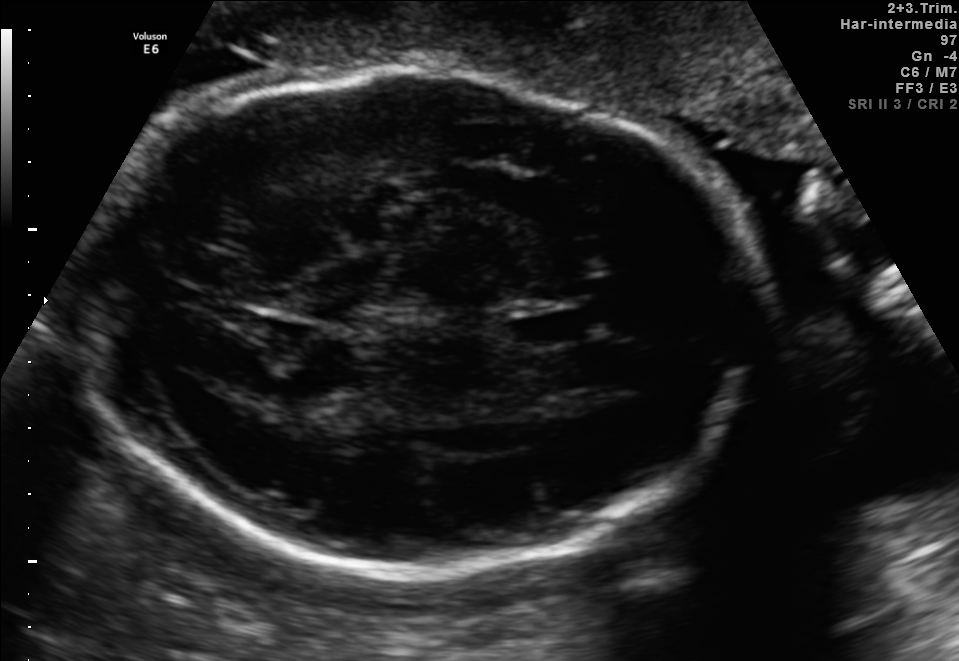
In this fetal brain, trans-thalamic plane, give bounding boxes for the head outline, cavum septum pellucidum (CSP), and lateral ventricle (LV), where visible.

Head: [76,70,755,575]
CSP: [508,307,588,353]